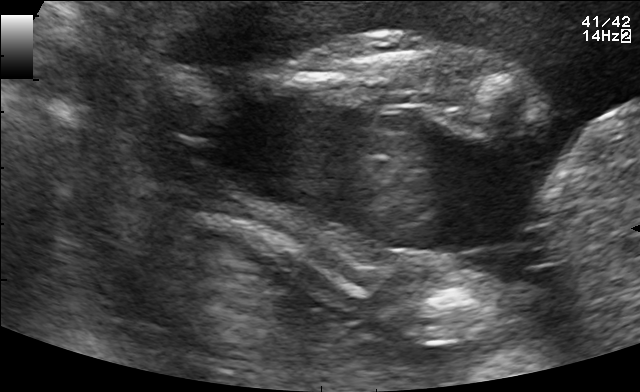
This is a 2D ultrasound frame. Does it show fetal abdomen, fetal brain, fetal femur, fetal thorax, maternal cervix, or other? If it's fetal brain and one of the three standard brain planes (trans-thalamic, trans-cerebellum, trans-ventricular), name which.

Other